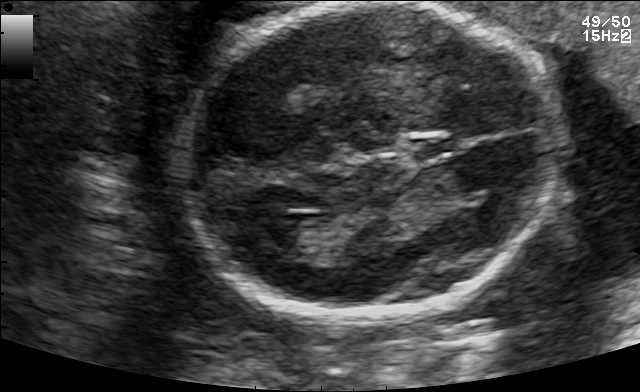
Fetal brain, trans-ventricular plane. Locate the cavum septum pellucidum.

CSP: [407,133,462,162]